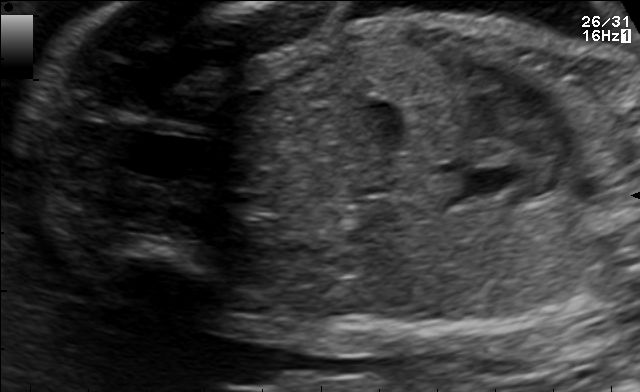
This is a 2D ultrasound frame. Does it show fetal abdomen, fetal brain, fetal femur, fetal thorax, maternal cervix, or other? If it's fetal brain and one of the three standard brain planes (trans-thalamic, trans-cerebellum, trans-ventricular), name which.

Other